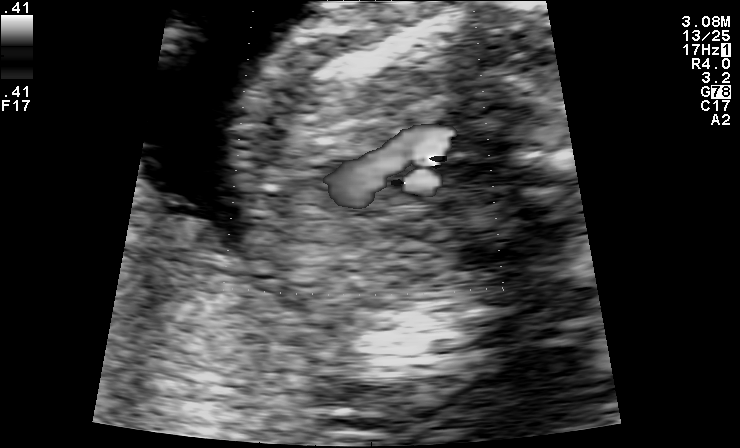
Identify the standard plane in this ultrasound image: fetal abdomen, fetal brain, fetal femur, fetal thorax, maternal cervix, or other. If it's fetal brain and one of the three standard brain planes (trans-thalamic, trans-cerebellum, trans-ventricular), name which.

Other